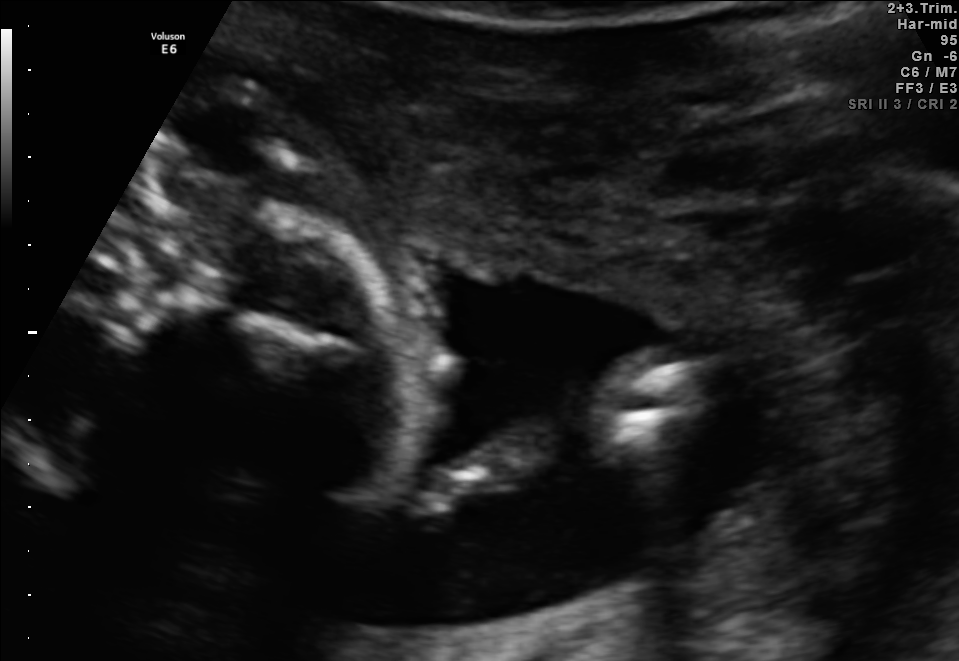
Identify the standard plane in this ultrasound image: fetal abdomen, fetal brain, fetal femur, fetal thorax, maternal cervix, or other. If it's fetal brain and one of the three standard brain planes (trans-thalamic, trans-cerebellum, trans-ventricular), name which.

Other